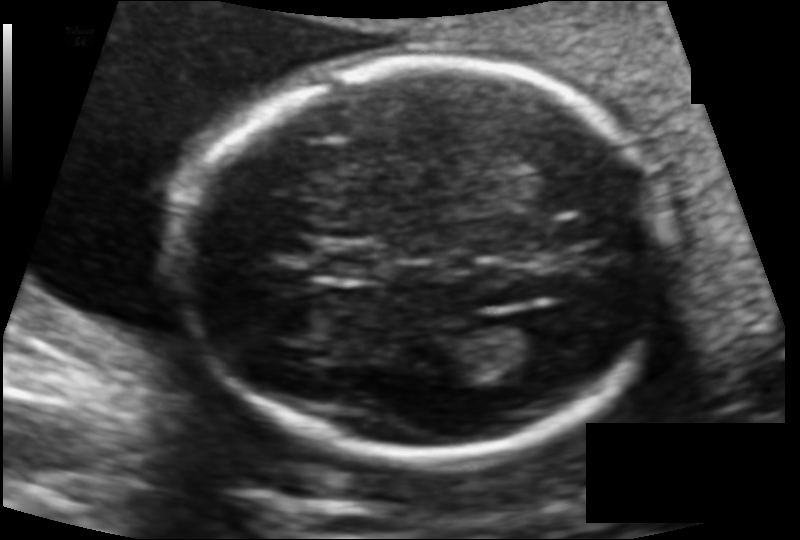
Fetal head ultrasound. Image width: 91.4 mm. Locate the lateral ventricle.

Lateral ventricle: [478,312,564,376]